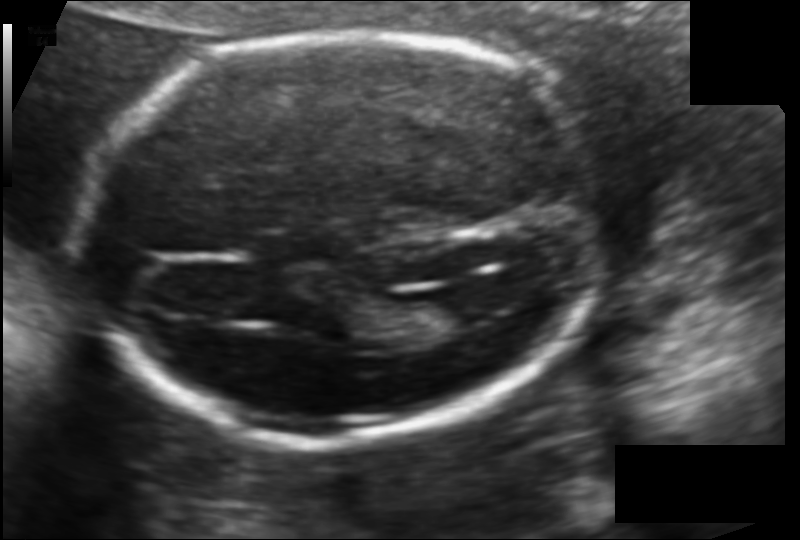
Fetal head ultrasound. Image width: 94.7 mm. Locate the fetal head.

Head: [80,29,601,440]